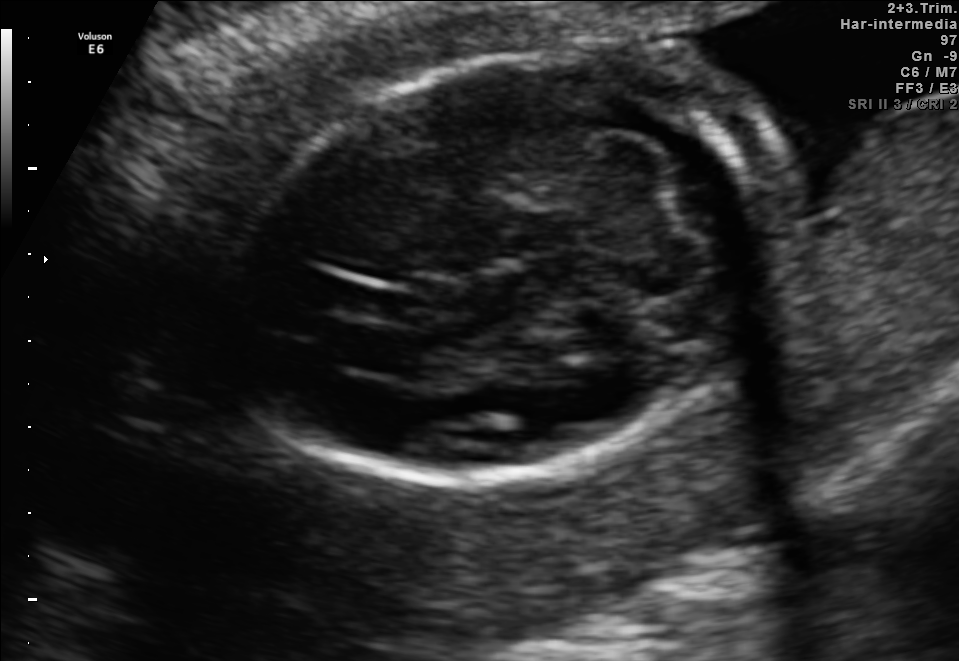
Fetal brain, trans-cerebellum plane. Locate the fetal head and, if visible, the cavum septum pellucidum (CSP) and lateral ventricle (LV). Give bounding boxes as [x1,y1,x2,y2].

Head: [228,47,803,484]